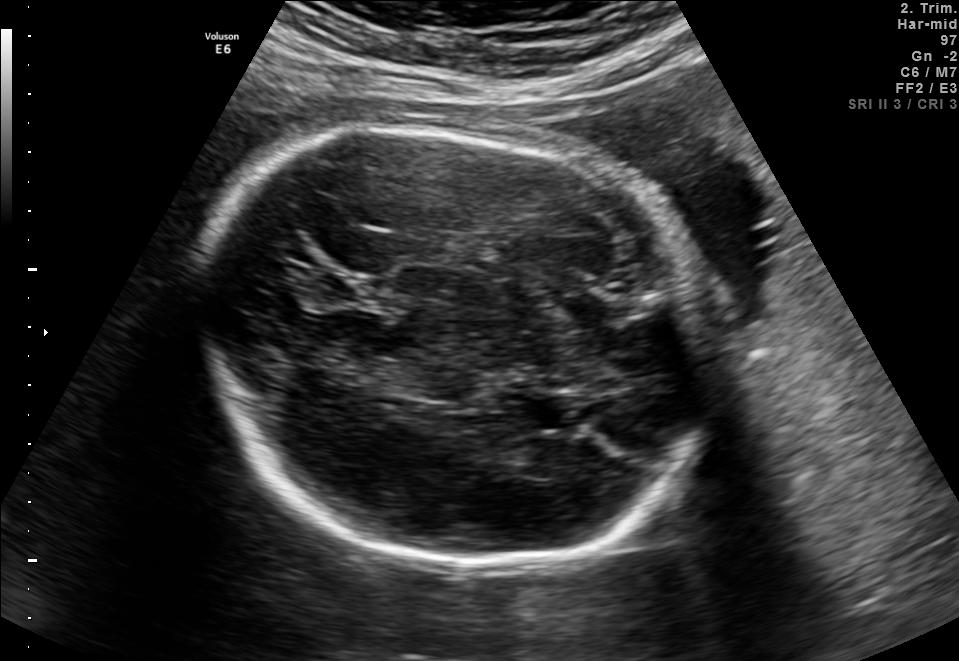
Fetal brain, trans-thalamic plane. Locate the fetal head and, if visible, the cavum septum pellucidum (CSP) and lateral ventricle (LV). Give bounding boxes as [x1,y1,x2,y2].

Head: [201,121,704,570]